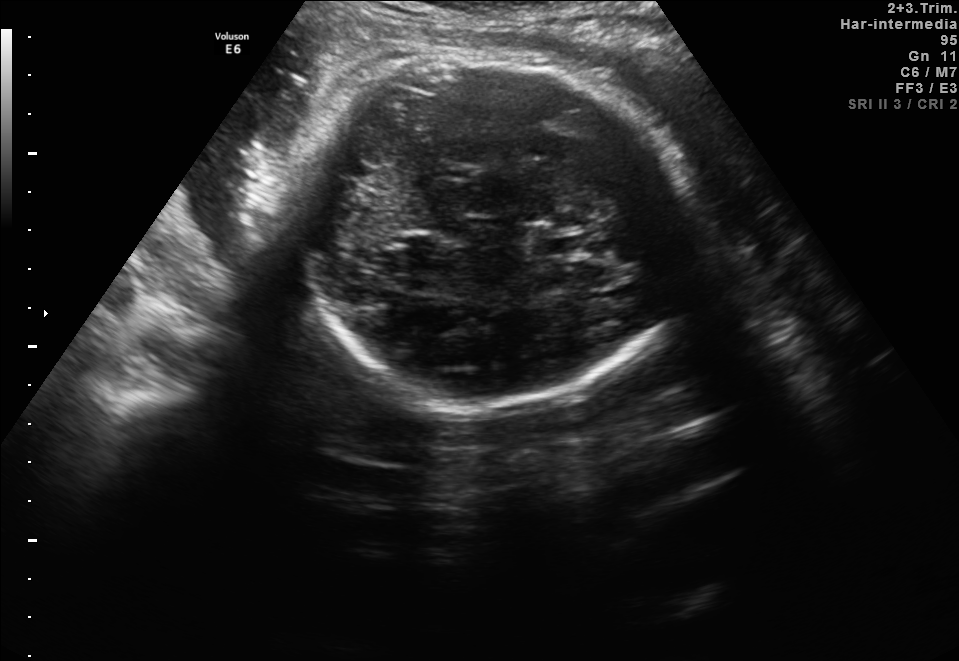
Fetal brain, trans-thalamic plane. Locate the fetal head and, if visible, the cavum septum pellucidum (CSP) and lateral ventricle (LV). Give bounding boxes as [x1,y1,x2,y2].

Head: [296,57,695,402]
CSP: [532,233,590,257]